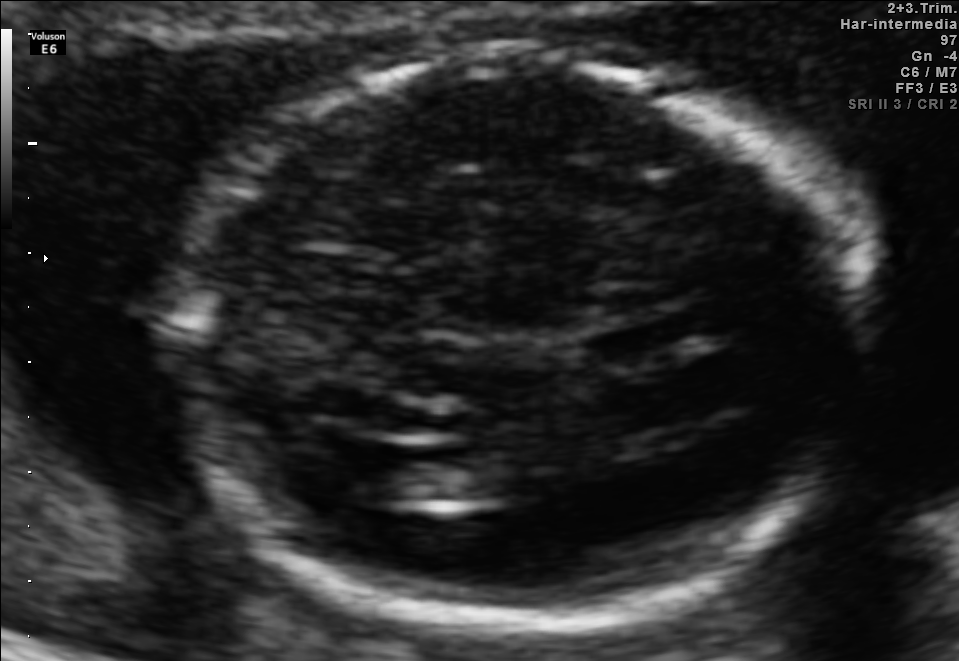
Fetal brain, trans-ventricular plane. Locate the fetal head and, if visible, the cavum septum pellucidum (CSP) and lateral ventricle (LV). Give bounding boxes as [x1,y1,x2,y2].

Head: [152,35,897,632]
Lateral ventricle: [367,446,443,499]